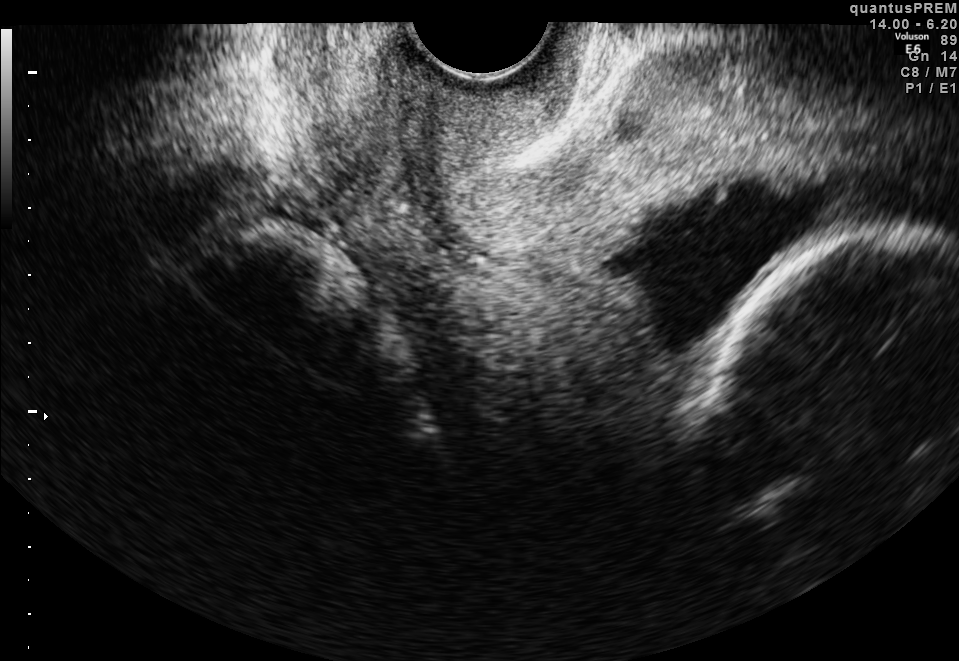
Classify this ultrasound image as one of these — fetal abdomen, fetal brain, fetal femur, fetal thorax, maternal cervix, or other. If it's fetal brain and one of the three standard brain planes (trans-thalamic, trans-cerebellum, trans-ventricular), name which.

Maternal cervix